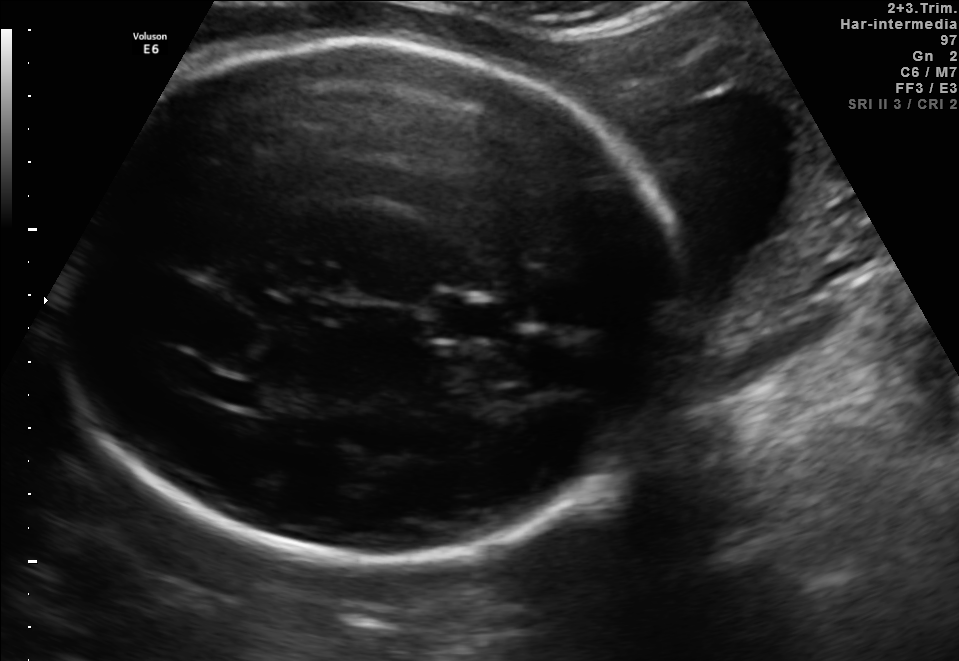
In this fetal brain, trans-thalamic plane, give the bounding box of the lateral ventricle.

[210,374,264,410]